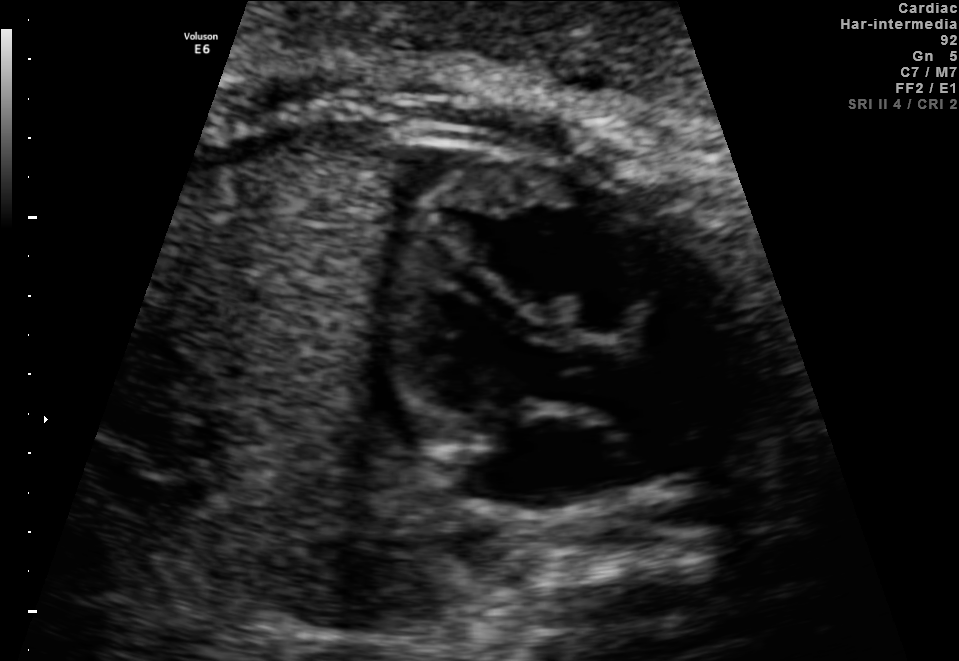
Classify this ultrasound image as one of these — fetal abdomen, fetal brain, fetal femur, fetal thorax, maternal cervix, or other. If it's fetal brain and one of the three standard brain planes (trans-thalamic, trans-cerebellum, trans-ventricular), name which.

Fetal thorax